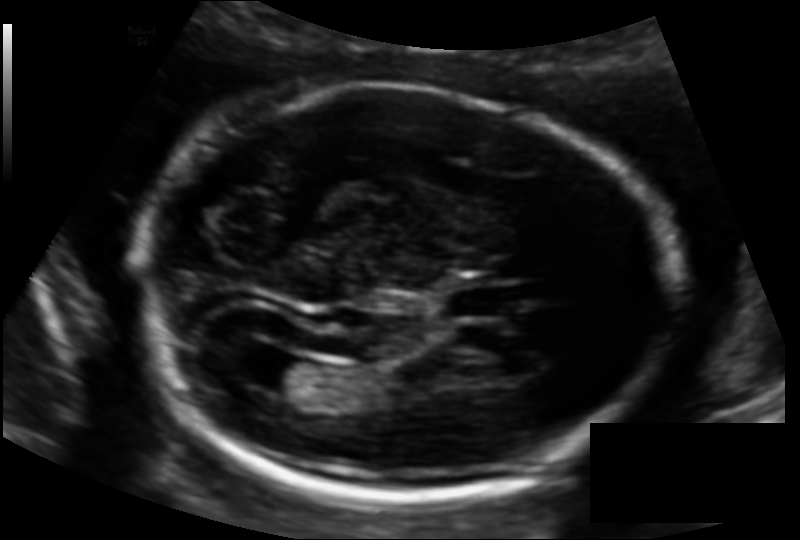
Measure the fetal head circumference shown in this ultrasound image. Image width: 103.6 mm.

Head circumference: 197.7 mm.